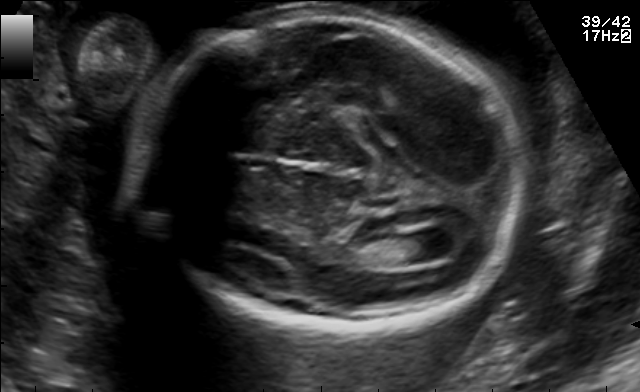
Classify this ultrasound image as one of these — fetal abdomen, fetal brain, fetal femur, fetal thorax, maternal cervix, or other. If it's fetal brain and one of the three standard brain planes (trans-thalamic, trans-cerebellum, trans-ventricular), name which.

Fetal brain (trans-ventricular plane)